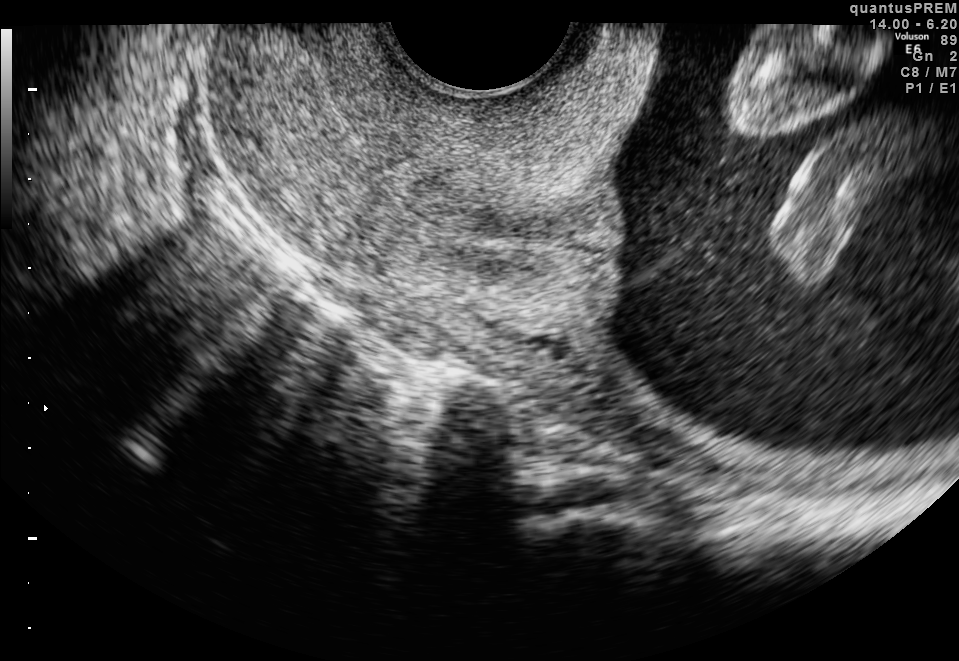
This is a 2D ultrasound frame. Does it show fetal abdomen, fetal brain, fetal femur, fetal thorax, maternal cervix, or other? If it's fetal brain and one of the three standard brain planes (trans-thalamic, trans-cerebellum, trans-ventricular), name which.

Maternal cervix